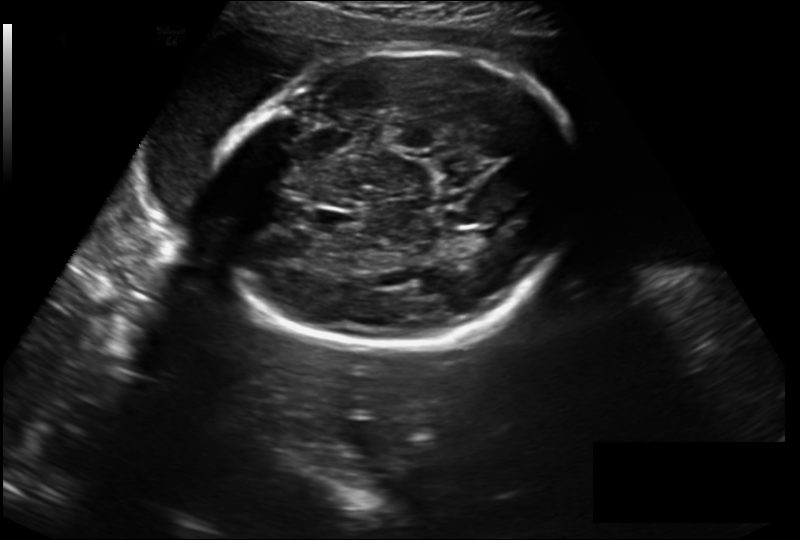
Fetal head ultrasound. Image width: 184.1 mm. Give [x1,y1,x2,y2] bounding boxes for each visible structure among: fetal head, CSP, LV.

Head: [212,52,581,347]